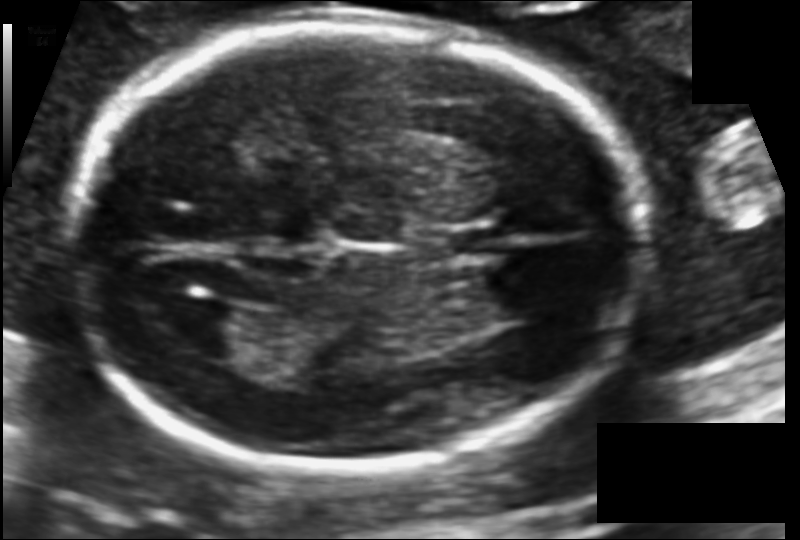
In this fetal head ultrasound, give the bounding box of the lateral ventricle. Image width: 90.1 mm.

[157,293,251,364]